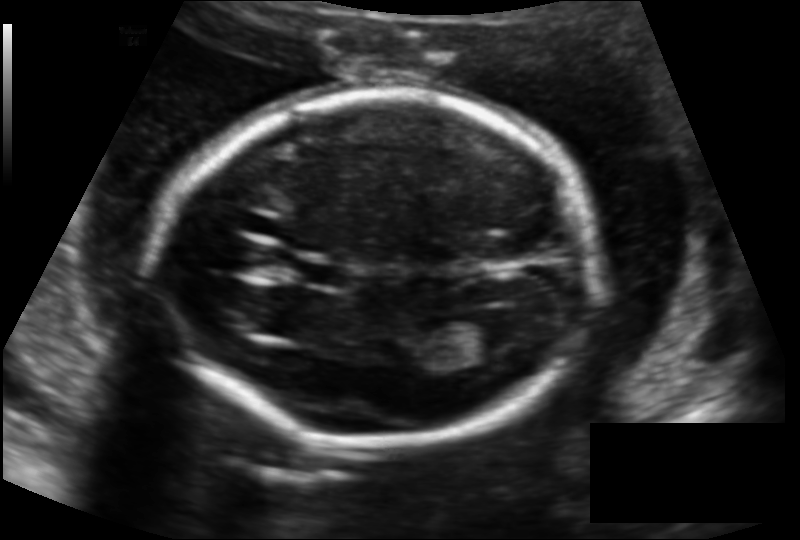
In this fetal head ultrasound, give the bounding box of the cavum septum pellucidum. Image width: 108.6 mm.

[300,258,352,291]